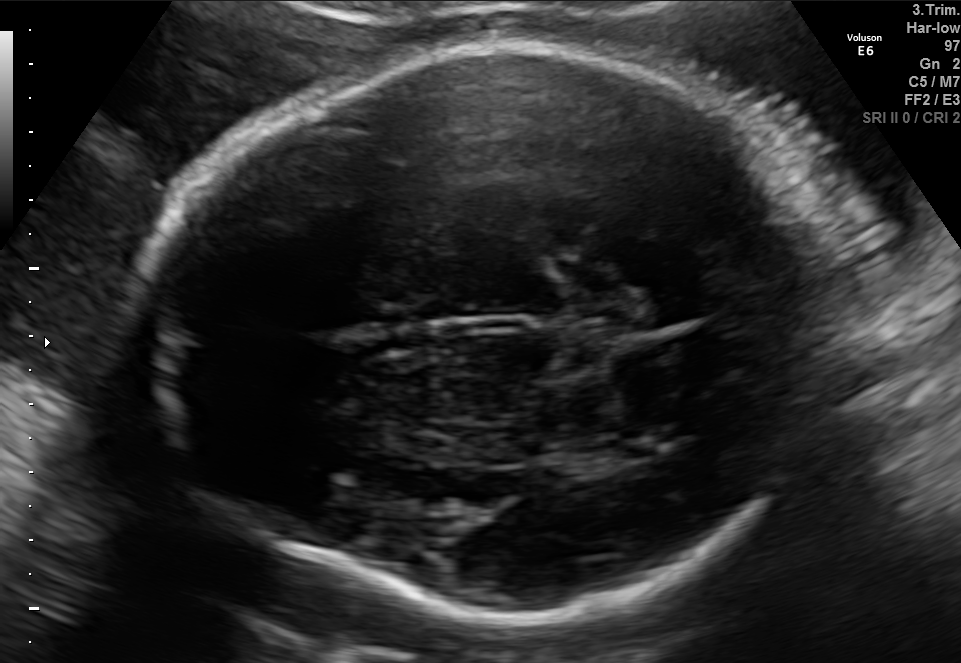
In this fetal brain, trans-thalamic plane, give bounding boxes for the head outline, cavum septum pellucidum (CSP), and lateral ventricle (LV), where visible.

Head: [137,42,852,621]